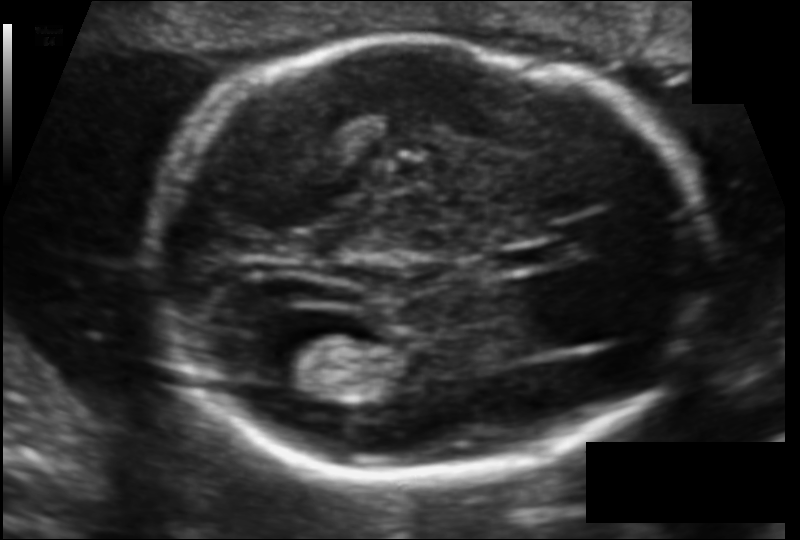
Measure the fetal head circumference shown in this ultrasound image. Image width: 84.9 mm.

Head circumference: 171.0 mm.